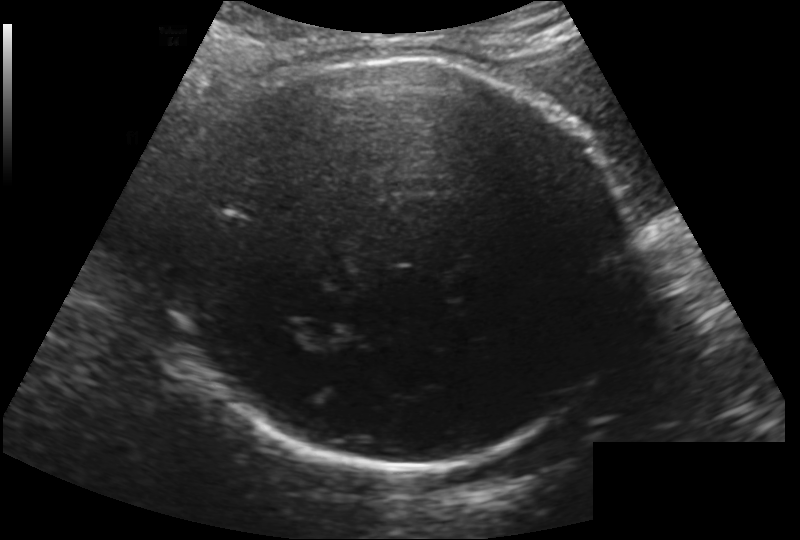
Measure the fetal head circumference shown in this ultrasound image. Image width: 160.1 mm.

Head circumference: 284.1 mm.